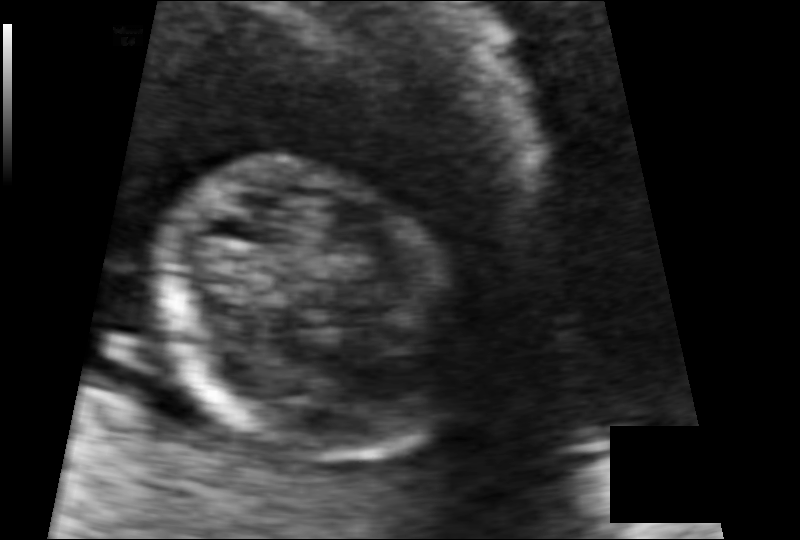
Measure the fetal head circumference shown in this ultrasound image. Image width: 68.4 mm.

Head circumference: 79.8 mm.